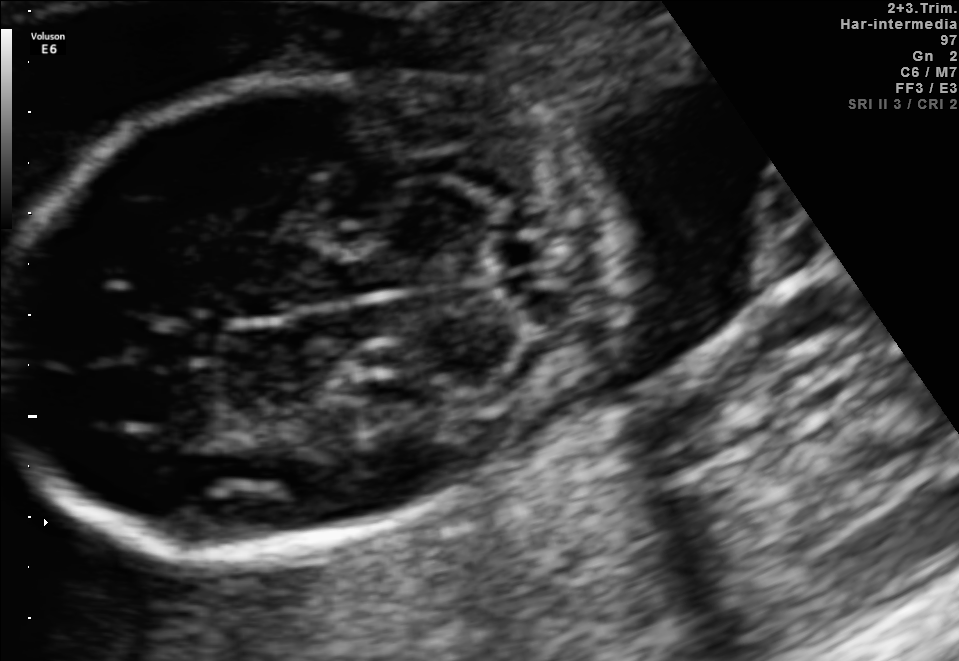
In this fetal brain, trans-cerebellum plane, give the bounding box of the fetal head.

[3,71,612,550]